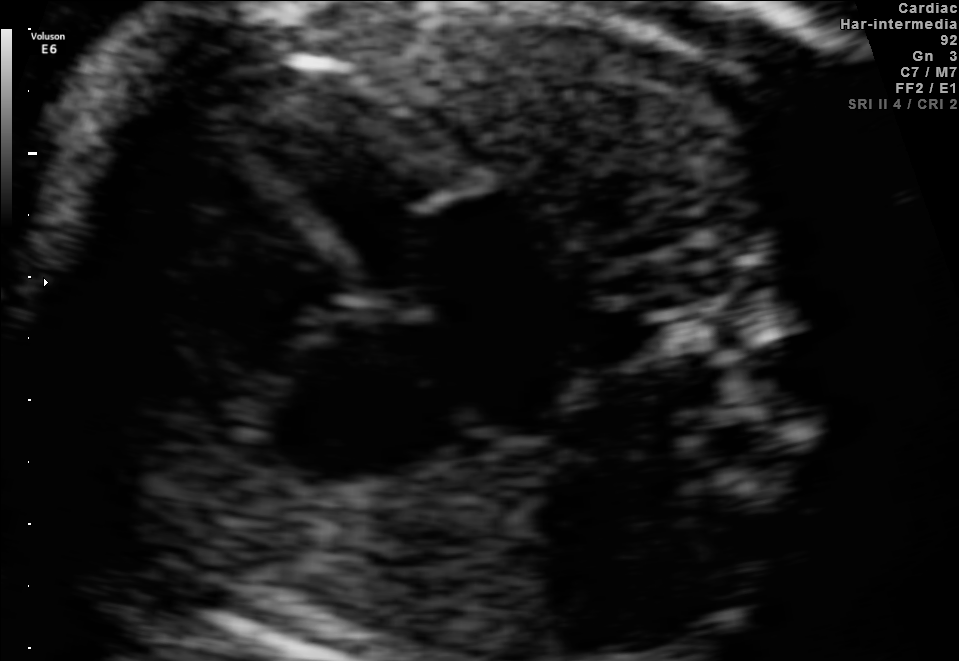
Which standard ultrasound plane is shown: fetal abdomen, fetal brain, fetal femur, fetal thorax, maternal cervix, or other? If it's fetal brain and one of the three standard brain planes (trans-thalamic, trans-cerebellum, trans-ventricular), name which.

Fetal thorax